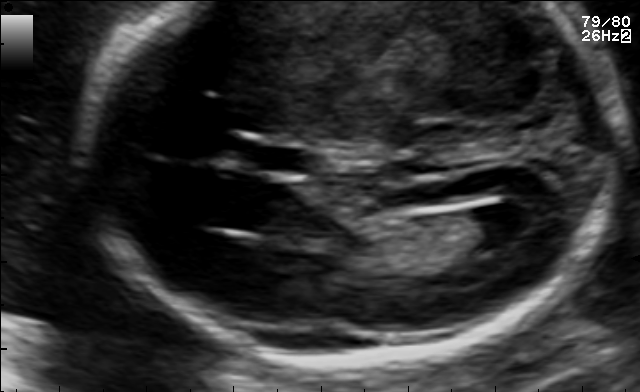
Fetal brain, trans-ventricular plane. Where is the lateral ventricle?

Lateral ventricle bounding box: [454,196,540,254]